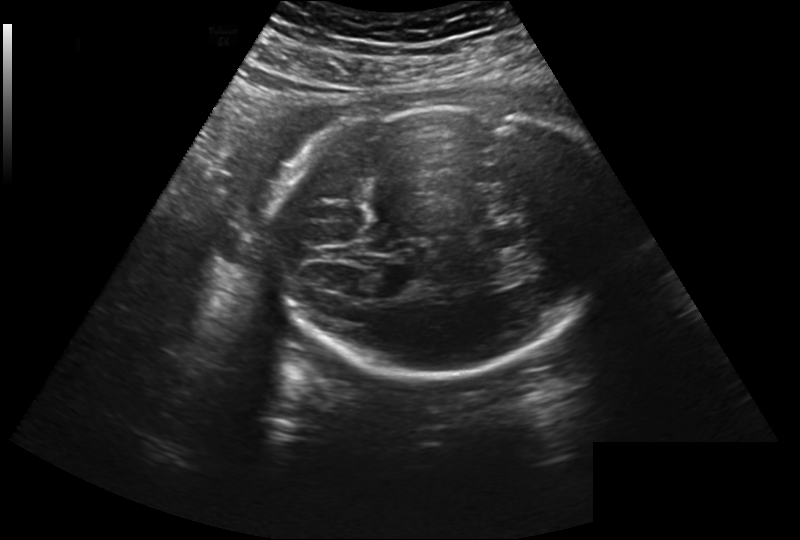
Fetal head ultrasound. Image width: 208.3 mm. Where is the fetal head?

Head bounding box: [268,105,622,377]